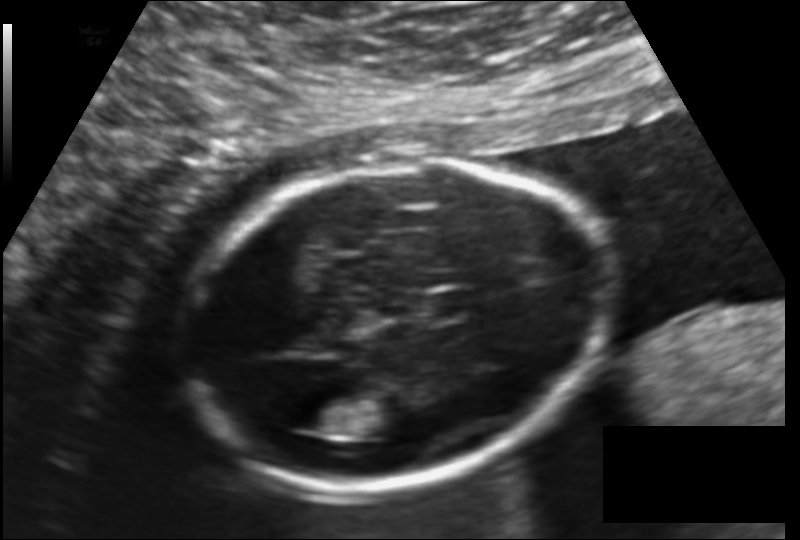
Fetal head ultrasound. Image width: 112.0 mm. Give [x1,y1,x2,y2] bounding boxes for each visible structure among: fetal head, CSP, LV.

Head: [187,158,613,484]
CSP: [424,286,478,321]
Lateral ventricle: [283,399,339,435]